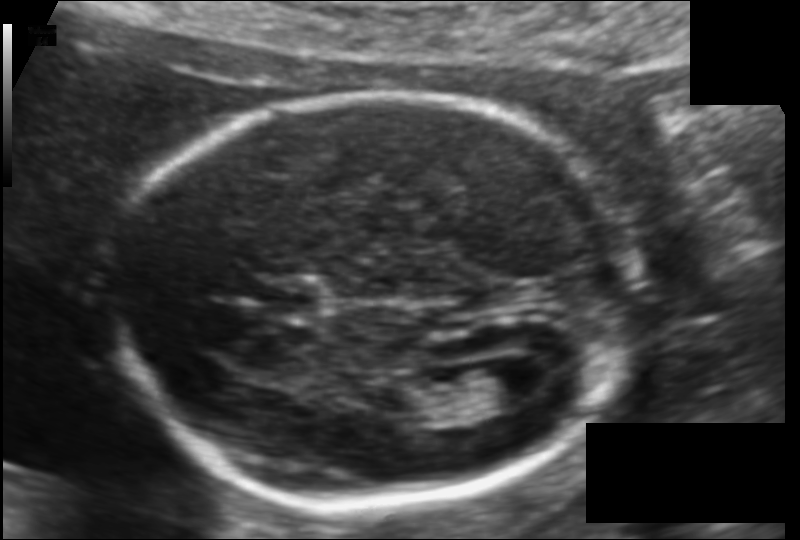
What is the fetal head circumference? Image width is 92.0 mm.

173.2 mm